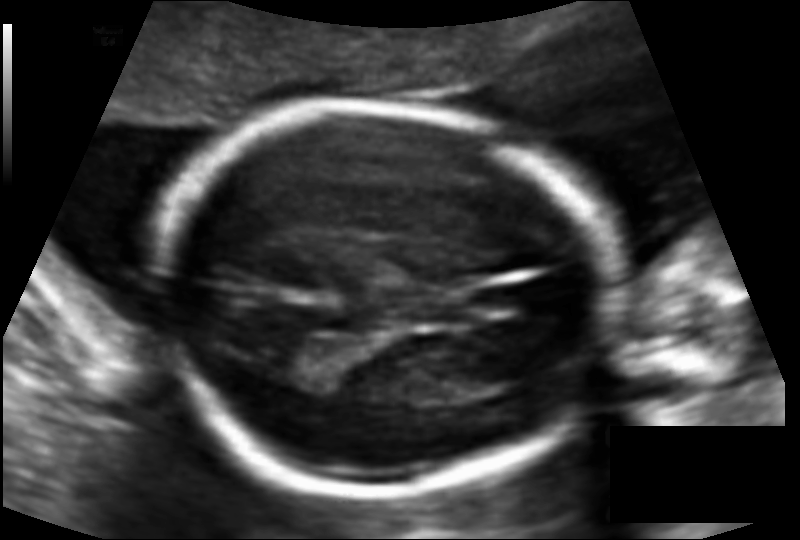
From this fetal ultrasound, estimate the head circumference (image width 87.7 mm).

Head circumference: 153.4 mm.